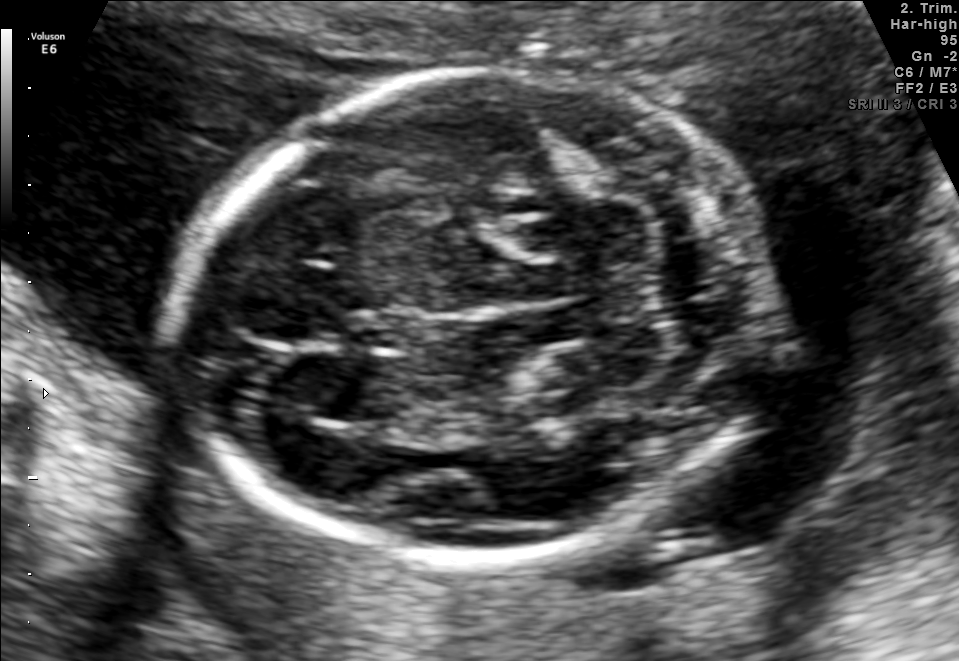
Classify this ultrasound image as one of these — fetal abdomen, fetal brain, fetal femur, fetal thorax, maternal cervix, or other. If it's fetal brain and one of the three standard brain planes (trans-thalamic, trans-cerebellum, trans-ventricular), name which.

Fetal brain (trans-cerebellum plane)